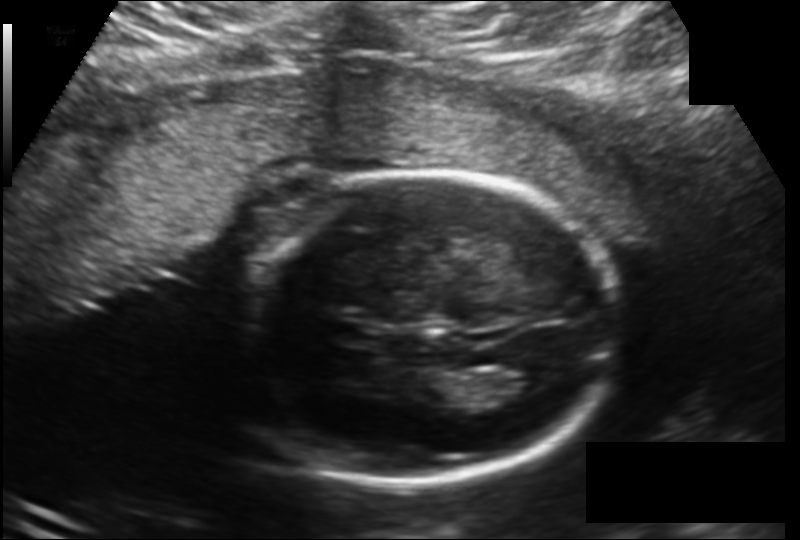
In this fetal head ultrasound, give the bounding box of the fetal head. Image width: 132.4 mm.

[226,174,621,482]